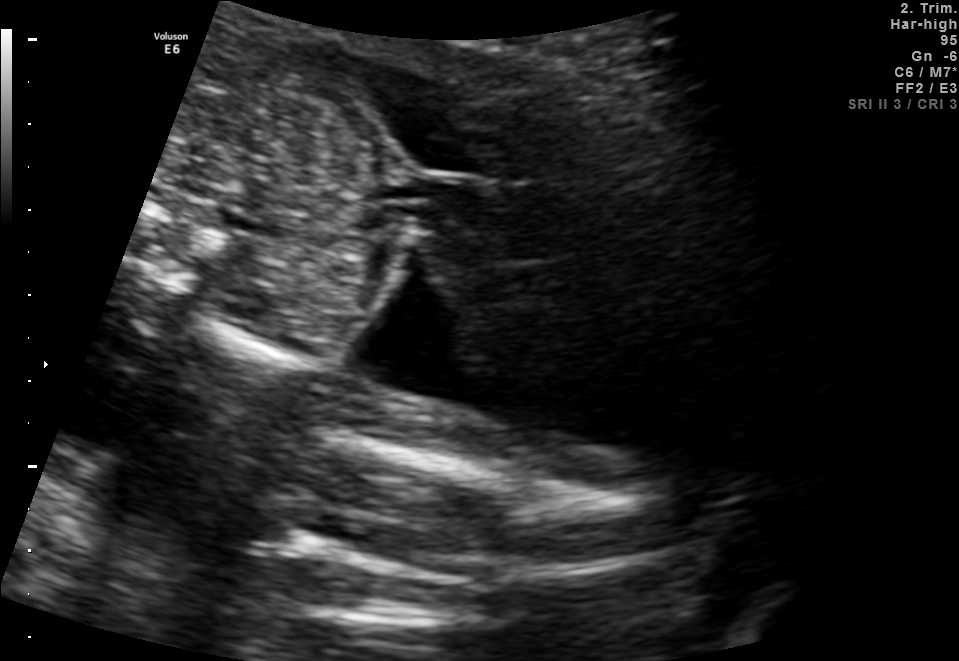
Classify this ultrasound image as one of these — fetal abdomen, fetal brain, fetal femur, fetal thorax, maternal cervix, or other. If it's fetal brain and one of the three standard brain planes (trans-thalamic, trans-cerebellum, trans-ventricular), name which.

Other